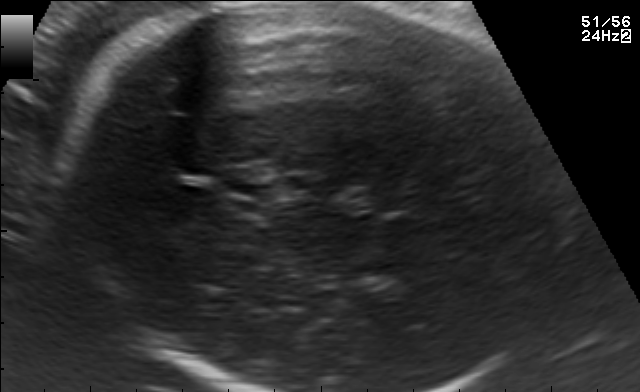
Classify this ultrasound image as one of these — fetal abdomen, fetal brain, fetal femur, fetal thorax, maternal cervix, or other. If it's fetal brain and one of the three standard brain planes (trans-thalamic, trans-cerebellum, trans-ventricular), name which.

Fetal brain (trans-thalamic plane)